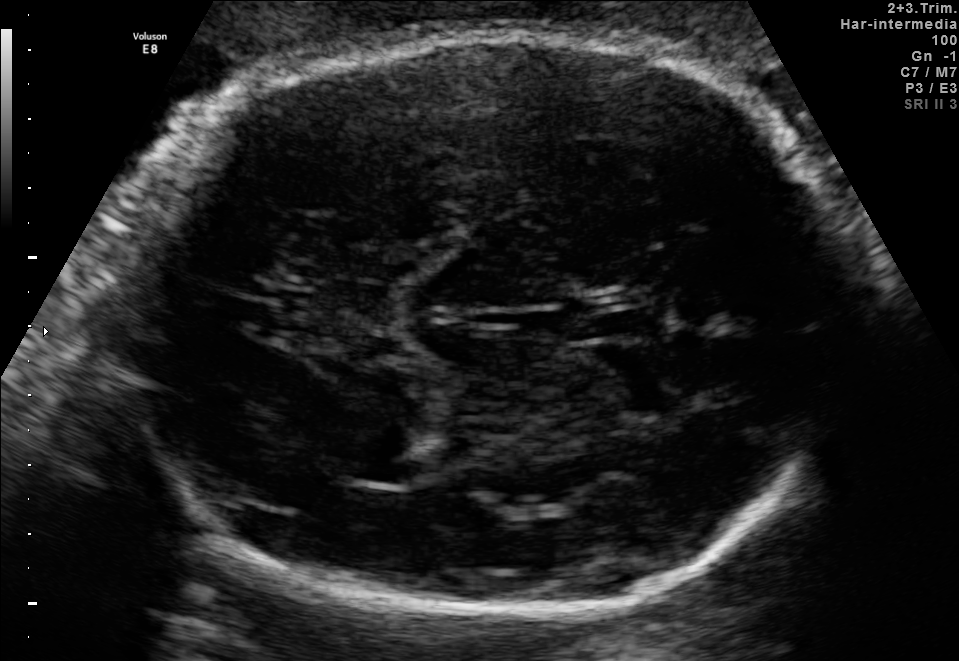
Identify the standard plane in this ultrasound image: fetal abdomen, fetal brain, fetal femur, fetal thorax, maternal cervix, or other. If it's fetal brain and one of the three standard brain planes (trans-thalamic, trans-cerebellum, trans-ventricular), name which.

Fetal brain (trans-thalamic plane)